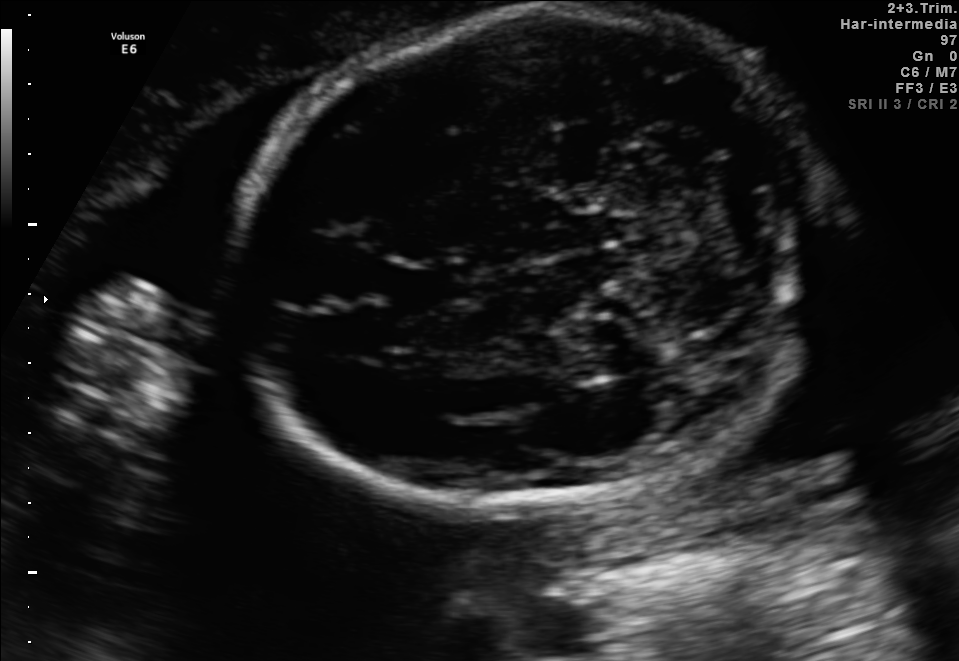
Fetal brain, trans-cerebellum plane. Locate the fetal head.

Head: [234,10,827,507]